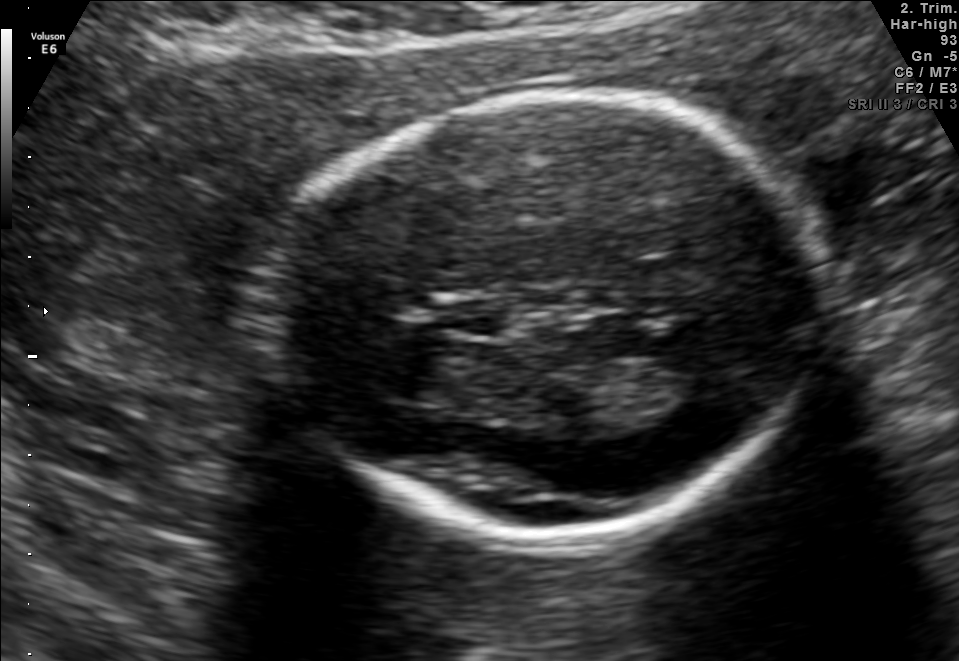
In this fetal brain, trans-thalamic plane, give bounding boxes for the head outline, cavum septum pellucidum (CSP), and lateral ventricle (LV), where visible.

Head: [268,93,819,538]
CSP: [444,299,514,336]